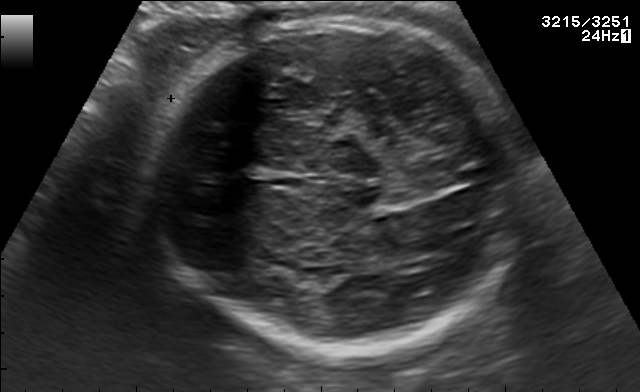
Fetal brain, trans-thalamic plane. Locate the fetal head.

Head: [142,20,522,356]